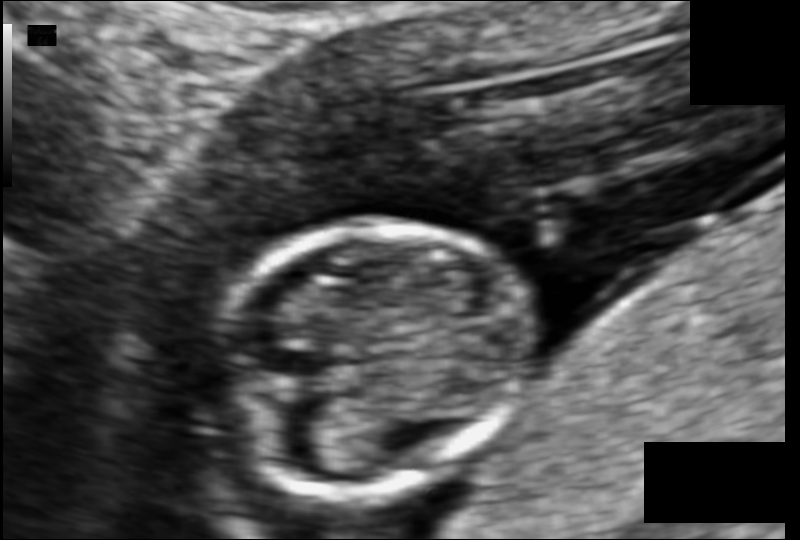
Fetal head ultrasound. Image width: 62.1 mm. Locate the fetal head and, if visible, the cavum septum pellucidum (CSP) and lateral ventricle (LV). Give bounding boxes as [x1,y1,x2,y2].

Head: [216,223,532,493]